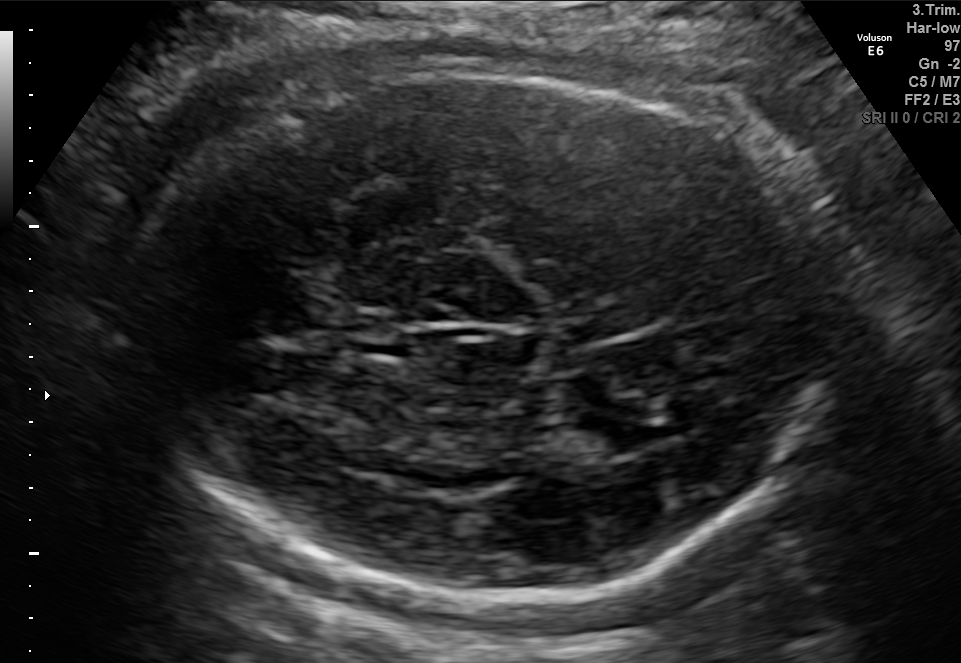
In this fetal brain, trans-thalamic plane, give the bounding box of the lateral ventricle.

[560,401,662,473]